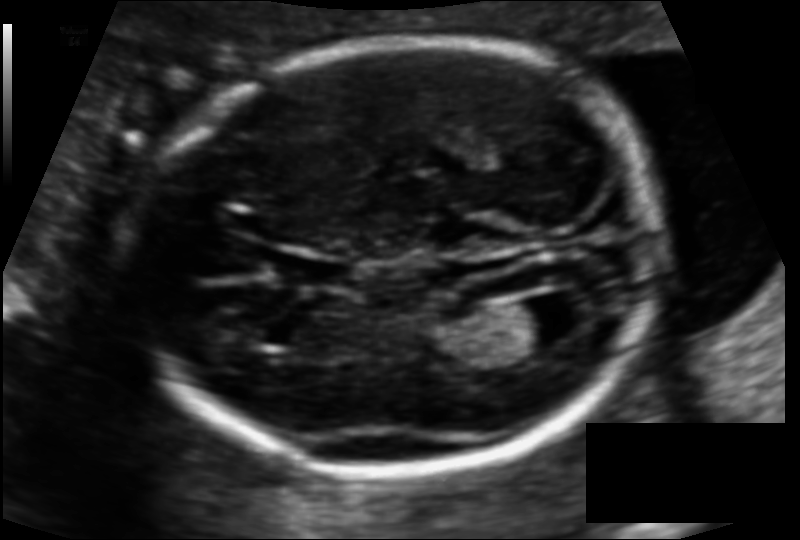
Estimate the fetal head circumference from this 2D ultrasound.

Head circumference: 168.6 mm (image width 88.1 mm).